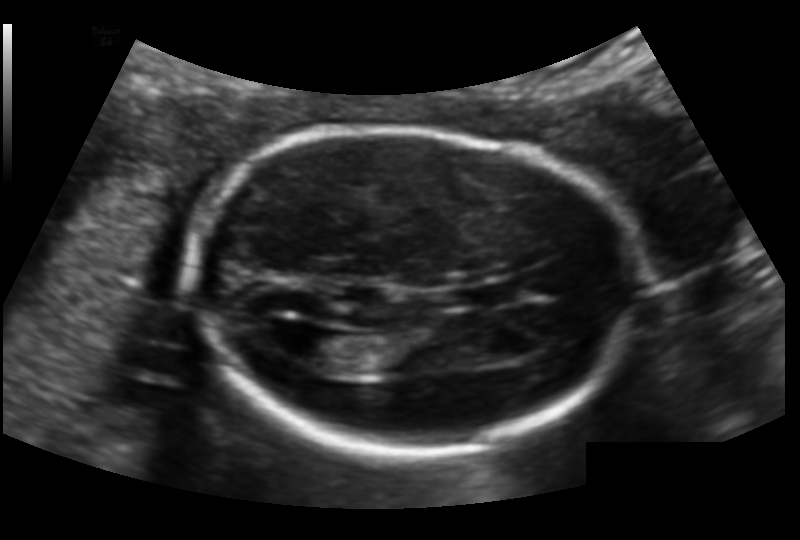
Fetal head ultrasound. Image width: 105.5 mm. Give [x1,y1,x2,y2] bounding boxes for each visible structure among: fetal head, CSP, LV.

Head: [185,127,638,451]
CSP: [468,279,524,310]
Lateral ventricle: [282,320,344,368]